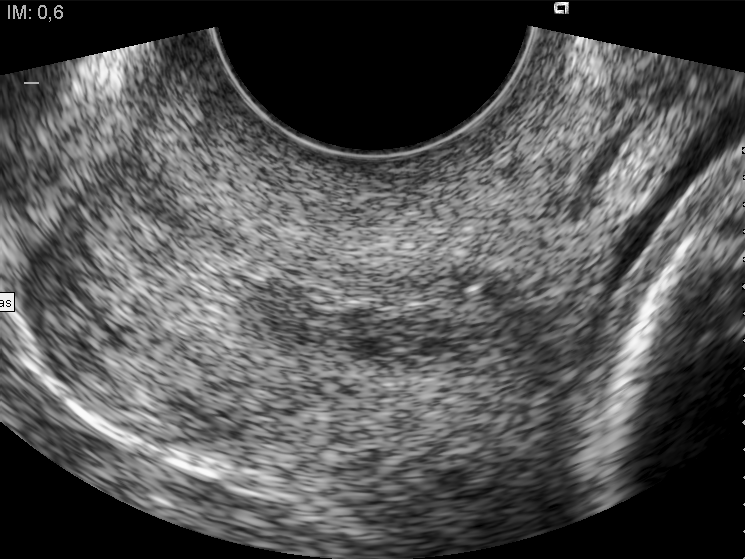
This is a 2D ultrasound frame. Does it show fetal abdomen, fetal brain, fetal femur, fetal thorax, maternal cervix, or other? If it's fetal brain and one of the three standard brain planes (trans-thalamic, trans-cerebellum, trans-ventricular), name which.

Maternal cervix